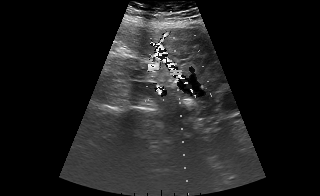
Which standard ultrasound plane is shown: fetal abdomen, fetal brain, fetal femur, fetal thorax, maternal cervix, or other? If it's fetal brain and one of the three standard brain planes (trans-thalamic, trans-cerebellum, trans-ventricular), name which.

Other